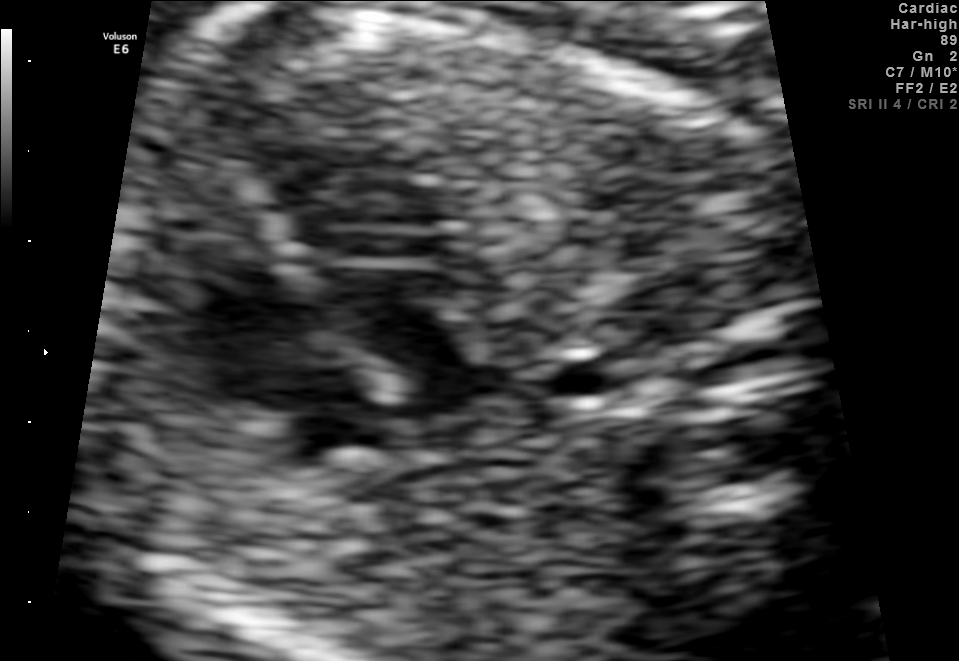
Which standard ultrasound plane is shown: fetal abdomen, fetal brain, fetal femur, fetal thorax, maternal cervix, or other? If it's fetal brain and one of the three standard brain planes (trans-thalamic, trans-cerebellum, trans-ventricular), name which.

Fetal thorax